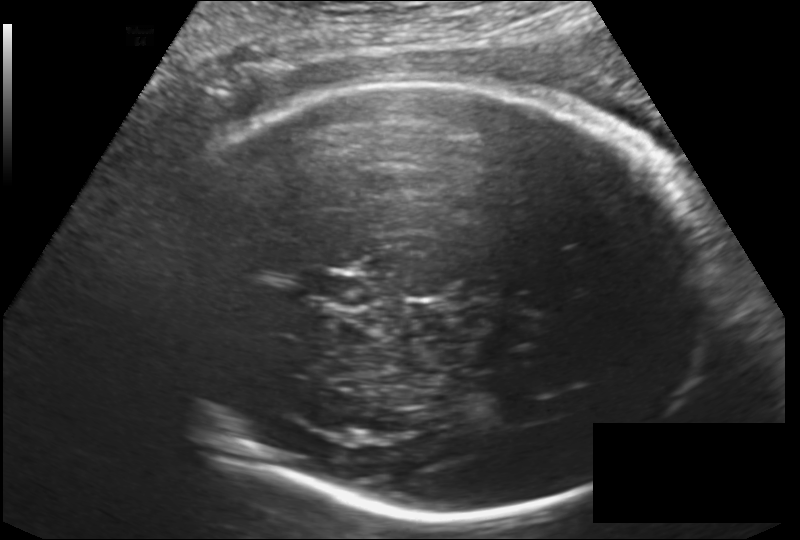
Estimate the fetal head circumference from this 2D ultrasound.

Head circumference: 288.9 mm (image width 145.9 mm).